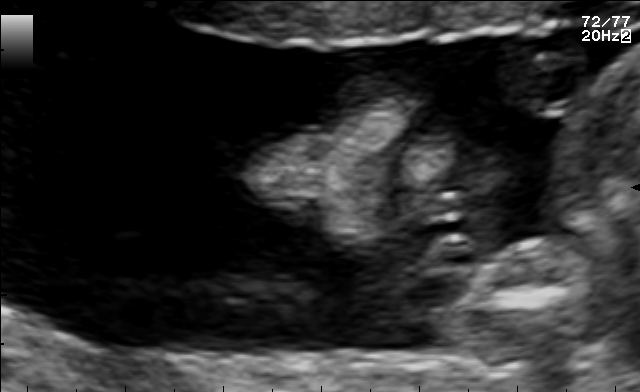
This is a 2D ultrasound frame. Does it show fetal abdomen, fetal brain, fetal femur, fetal thorax, maternal cervix, or other? If it's fetal brain and one of the three standard brain planes (trans-thalamic, trans-cerebellum, trans-ventricular), name which.

Other